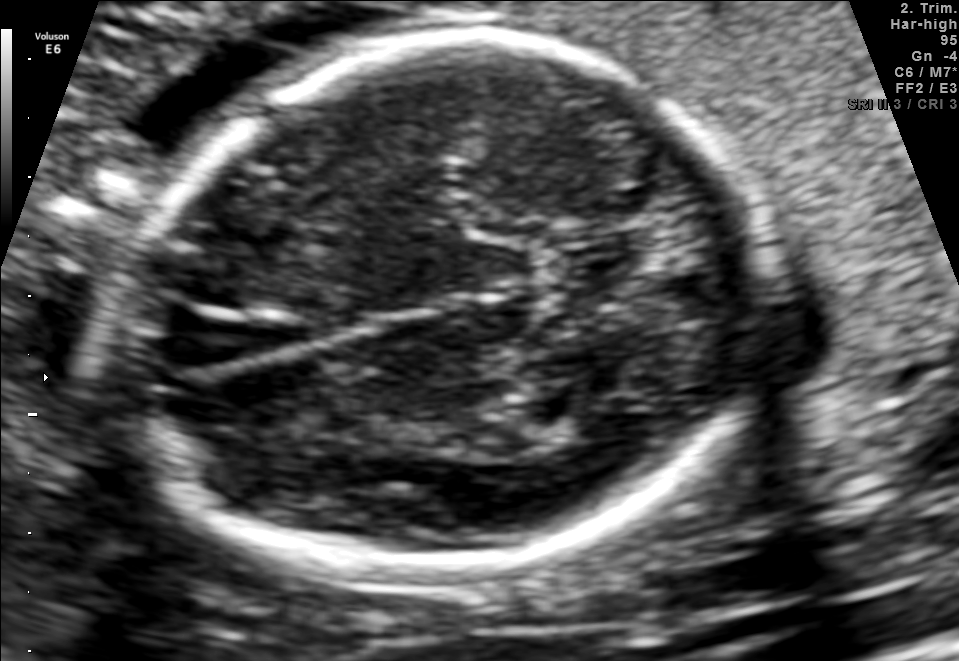
Fetal brain, trans-thalamic plane. Locate the fetal head.

Head: [104,37,767,574]